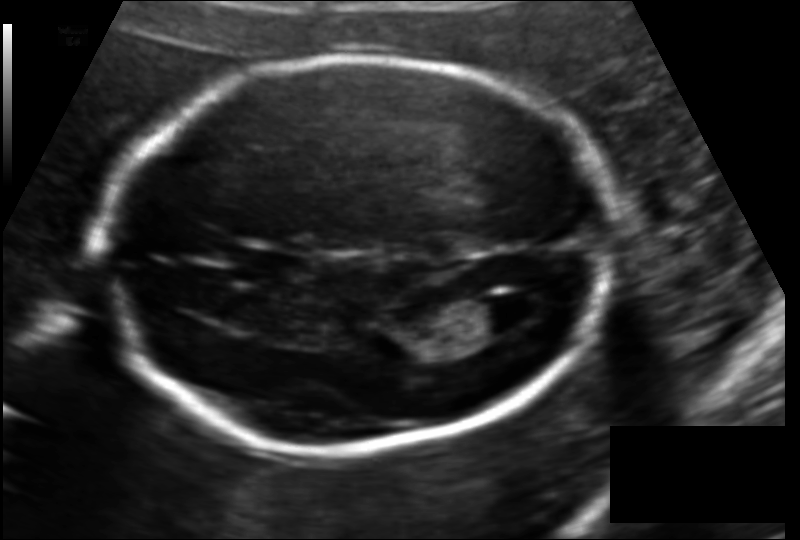
Fetal head ultrasound. Image width: 101.5 mm. Locate the fetal head.

Head: [103,59,609,450]